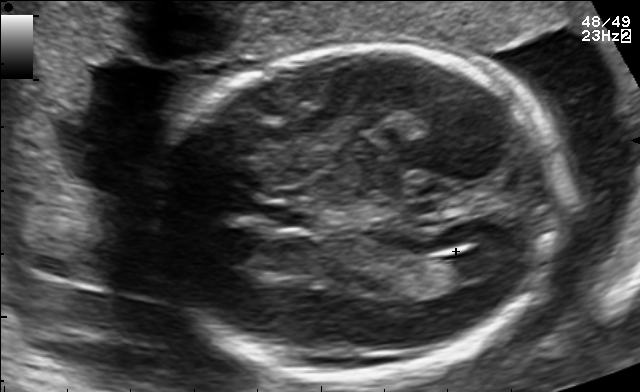
Fetal brain, trans-ventricular plane. Locate the fetal head.

Head: [158,43,573,384]